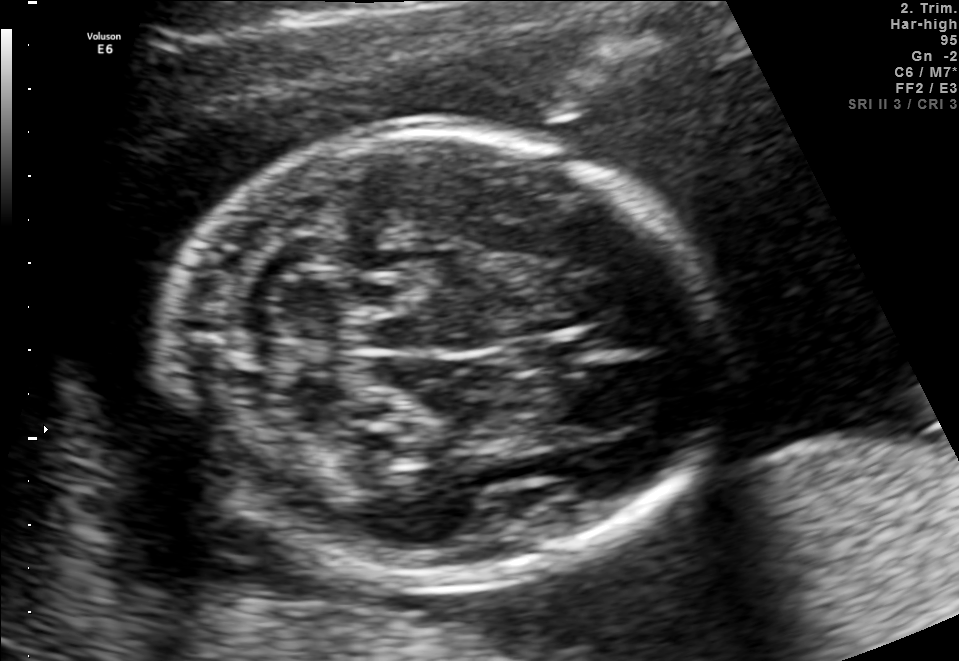
In this fetal brain, trans-cerebellum plane, give the bounding box of the cavum septum pellucidum.

[504,333,574,375]